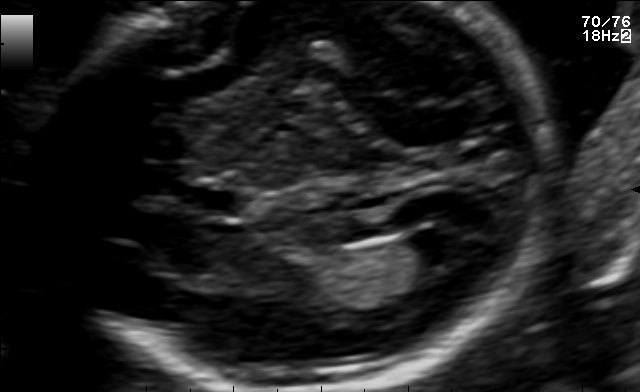
In this fetal brain, trans-ventricular plane, give the bounding box of the cavum septum pellucidum.

[191,191,241,216]